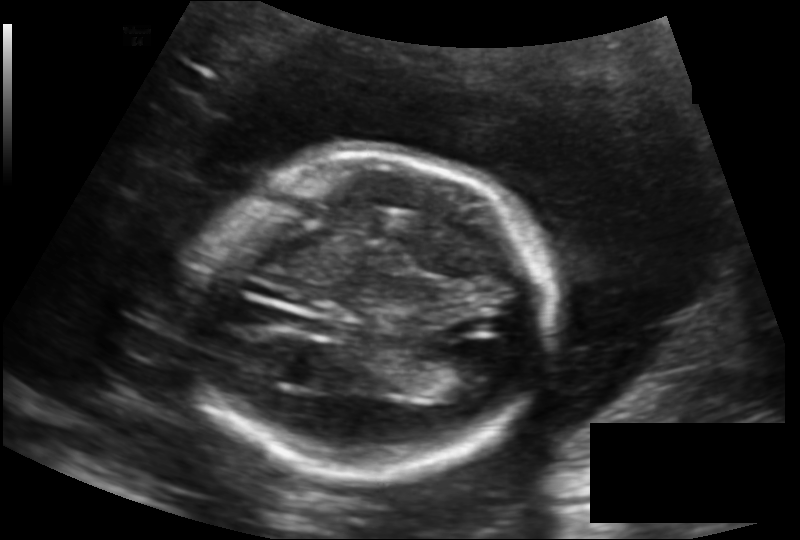
Fetal head ultrasound. Image width: 122.9 mm. Locate the fetal head and, if visible, the cavum septum pellucidum (CSP) and lateral ventricle (LV). Give bounding boxes as [x1,y1,x2,y2].

Head: [189,154,550,471]